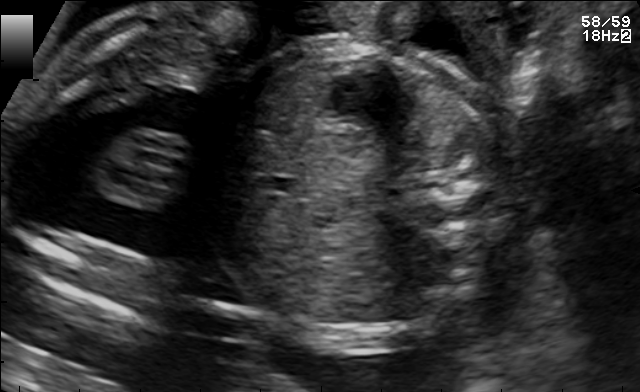
This is a 2D ultrasound frame. Does it show fetal abdomen, fetal brain, fetal femur, fetal thorax, maternal cervix, or other? If it's fetal brain and one of the three standard brain planes (trans-thalamic, trans-cerebellum, trans-ventricular), name which.

Fetal abdomen